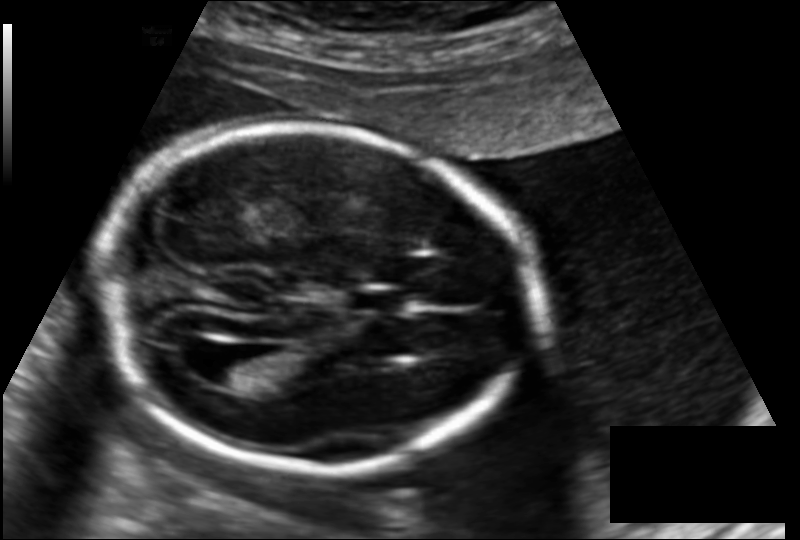
In this fetal head ultrasound, give bounding boxes for the head outline, cavum septum pellucidum (CSP), and lateral ventricle (LV), where visible. Image width: 115.9 mm.

Head: [96,126,536,470]
CSP: [346,286,409,314]
Lateral ventricle: [199,342,264,394]